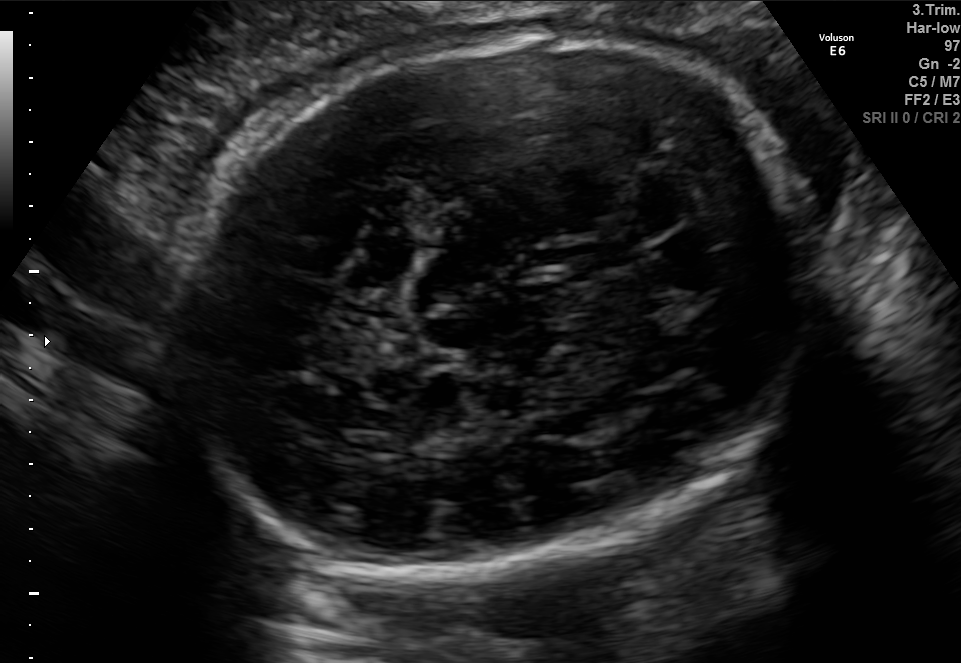
Fetal brain, trans-thalamic plane. Give [x1,y1,x2,y2] bounding boxes for each visible structure among: fetal head, CSP, LV.

Head: [183,34,802,581]